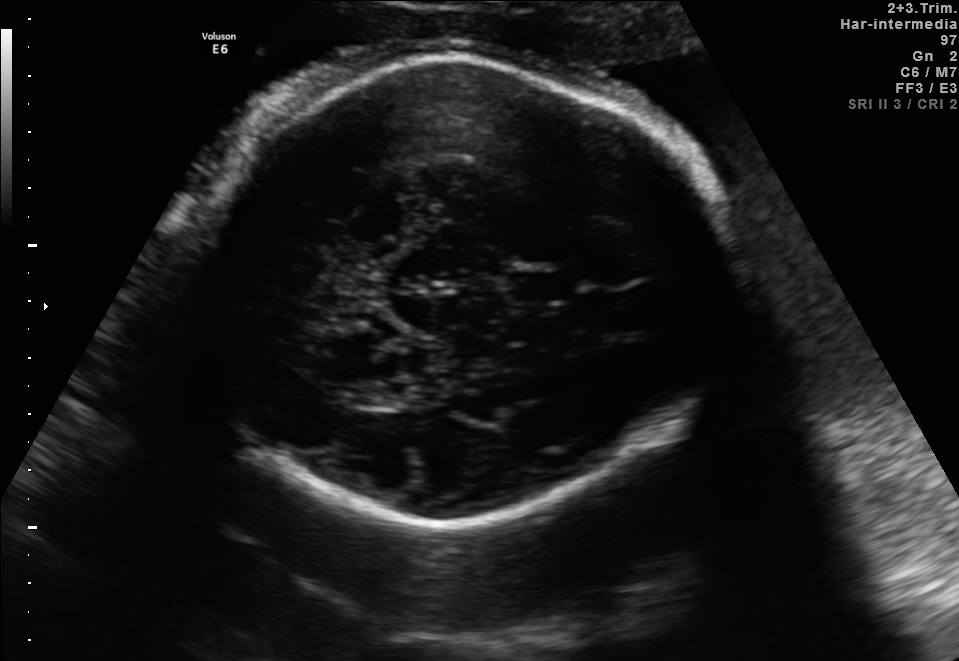
Fetal brain, trans-thalamic plane. Where is the fetal head?

Head bounding box: [183,54,724,523]